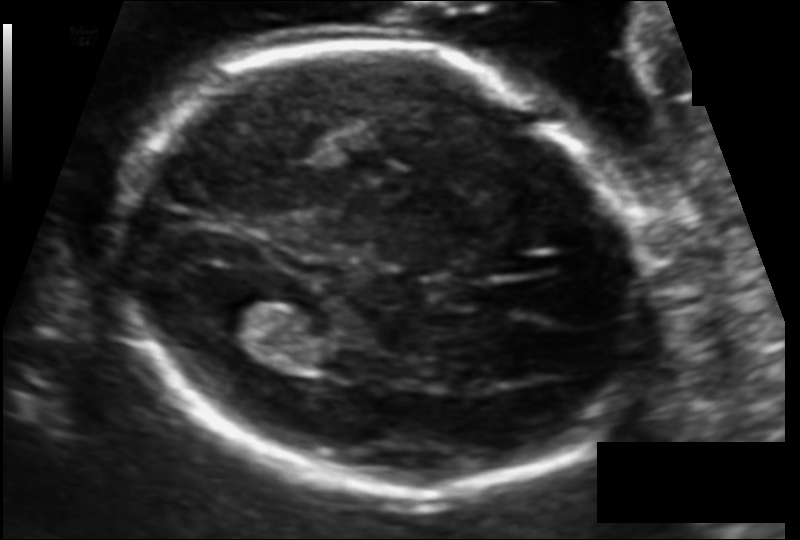
Fetal head ultrasound. Image width: 92.8 mm. Where is the fetal head?

Head bounding box: [113,44,652,493]